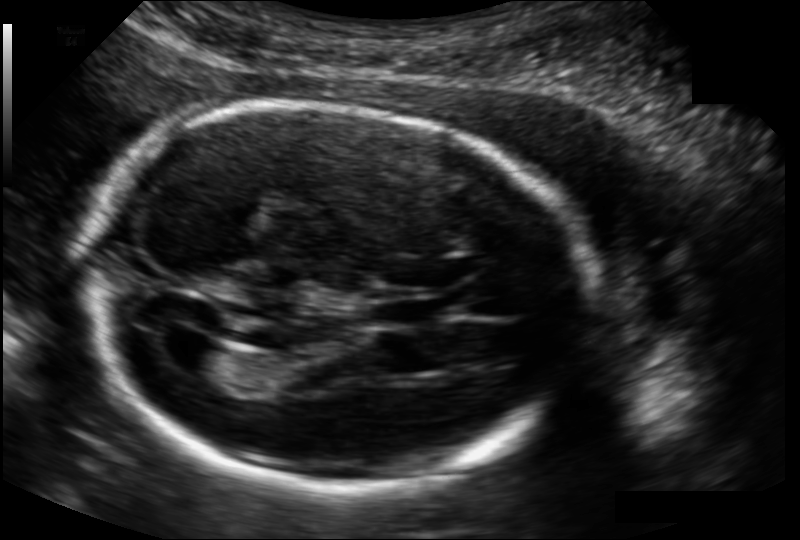
Fetal head ultrasound. Image width: 107.6 mm. Locate the fetal head and, if visible, the cavum septum pellucidum (CSP) and lateral ventricle (LV). Give bounding boxes as [x1,y1,x2,y2].

Head: [90,107,586,489]
CSP: [367,295,440,329]
Lateral ventricle: [162,323,230,383]